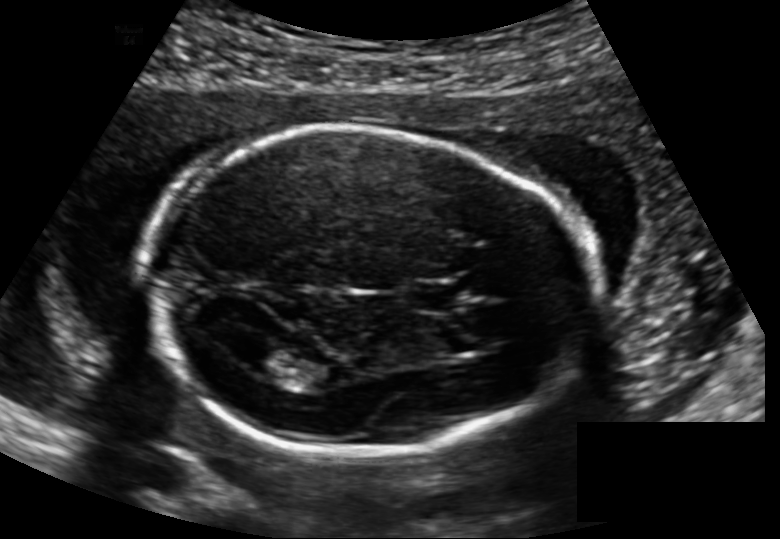
Fetal head ultrasound. Image width: 115.4 mm. Locate the lateral ventricle.

Lateral ventricle: [239,338,295,382]